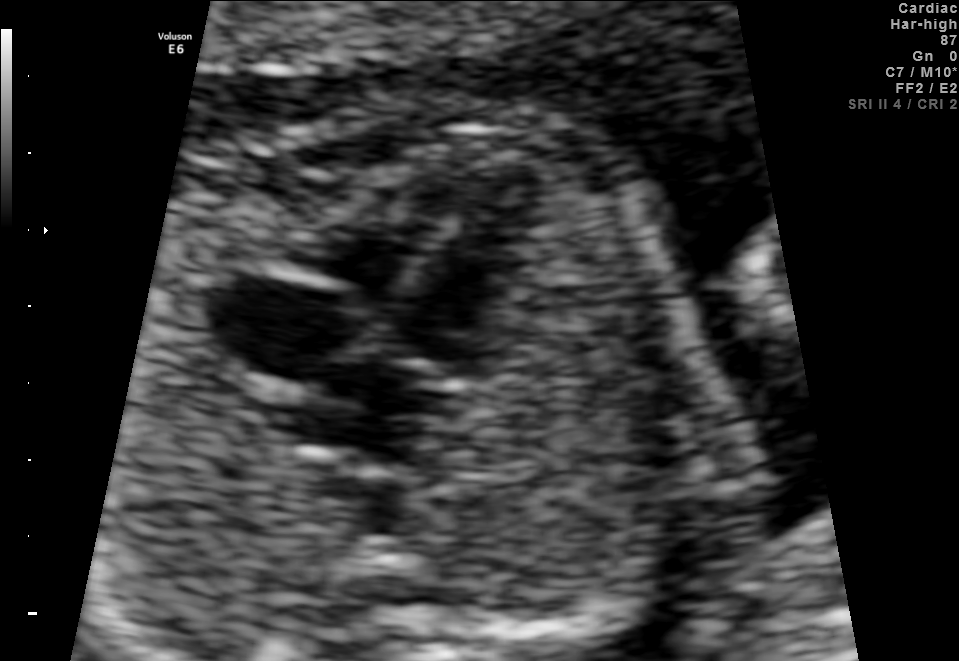
Identify the standard plane in this ultrasound image: fetal abdomen, fetal brain, fetal femur, fetal thorax, maternal cervix, or other. If it's fetal brain and one of the three standard brain planes (trans-thalamic, trans-cerebellum, trans-ventricular), name which.

Fetal thorax